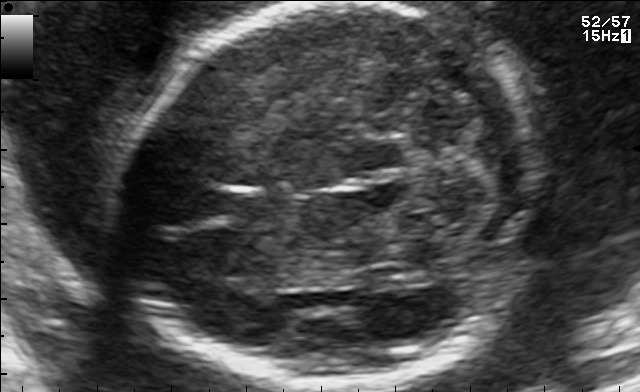
Classify this ultrasound image as one of these — fetal abdomen, fetal brain, fetal femur, fetal thorax, maternal cervix, or other. If it's fetal brain and one of the three standard brain planes (trans-thalamic, trans-cerebellum, trans-ventricular), name which.

Fetal brain (trans-cerebellum plane)